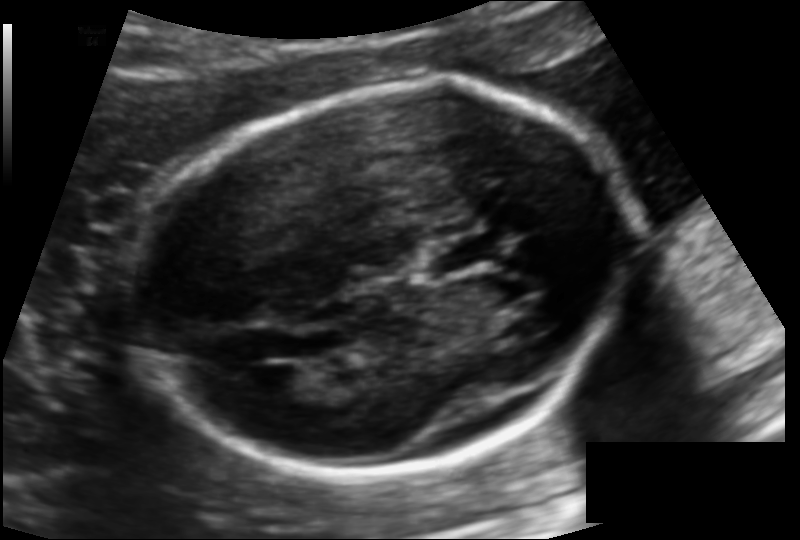
Measure the fetal head circumference shown in this ultrasound image. Image width: 99.2 mm.

Head circumference: 176.3 mm.